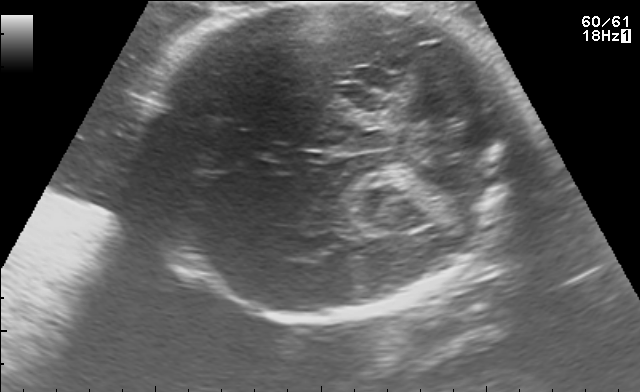
In this fetal brain, trans-thalamic plane, give bounding boxes for the head outline, cavum septum pellucidum (CSP), and lateral ventricle (LV), where visible.

Head: [115,3,527,321]